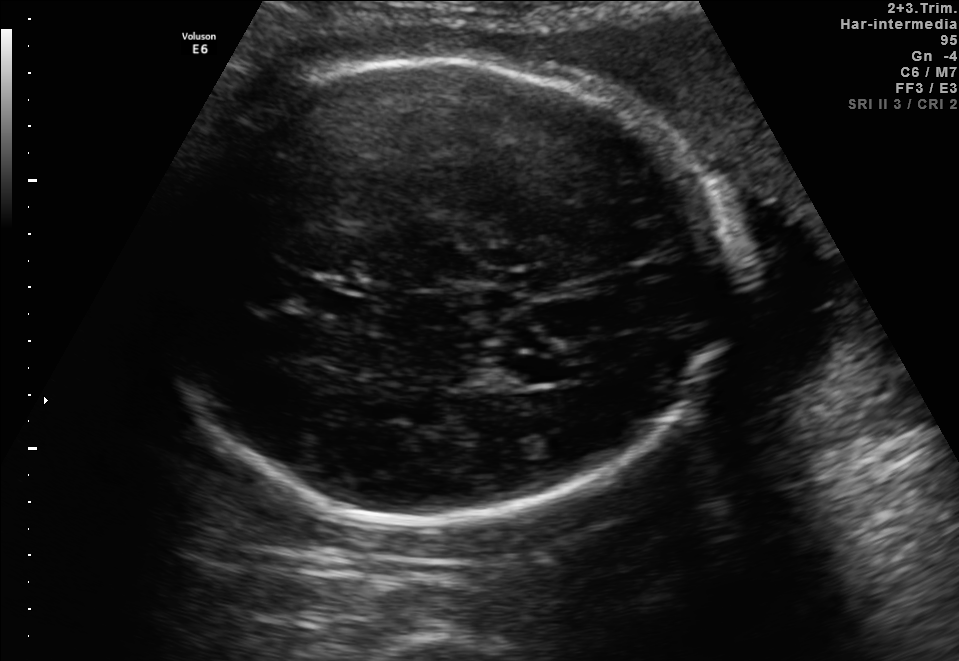
Fetal brain, trans-thalamic plane. Locate the fetal head and, if visible, the cavum septum pellucidum (CSP) and lateral ventricle (LV). Give bounding boxes as [x1,y1,x2,y2].

Head: [139,61,742,524]
CSP: [306,278,368,317]
Lateral ventricle: [465,349,580,393]